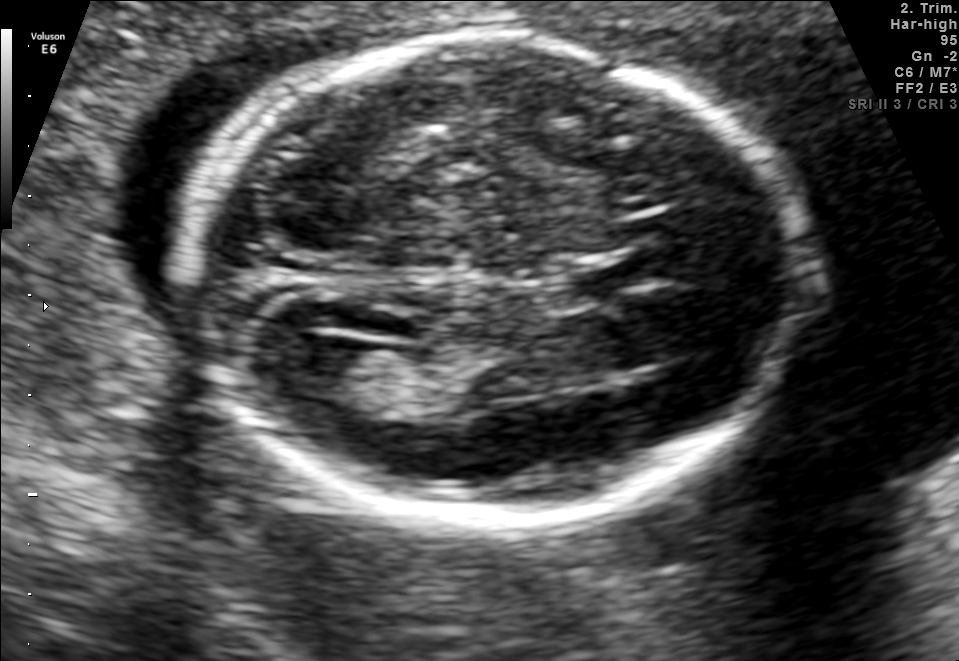
Fetal brain, trans-ventricular plane. Where is the fetal head?

Head bounding box: [173,30,822,533]